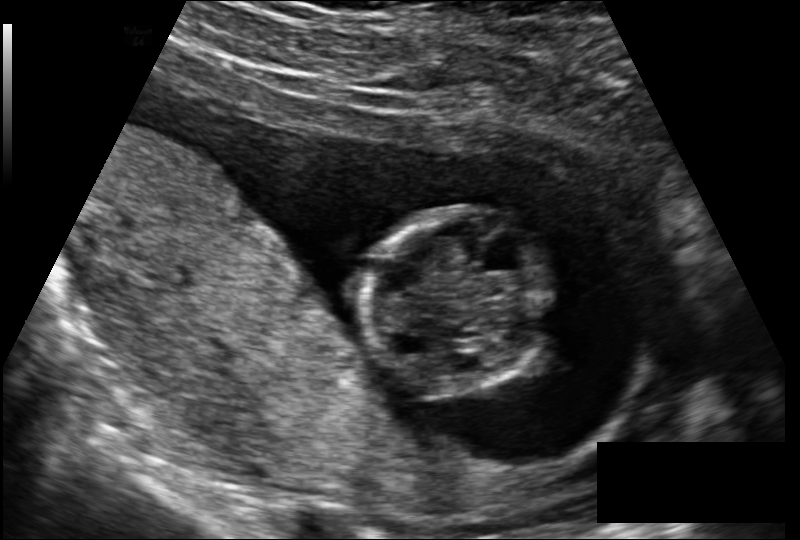
Fetal head ultrasound. Image width: 105.1 mm. Locate the fetal head.

Head: [360,208,552,395]